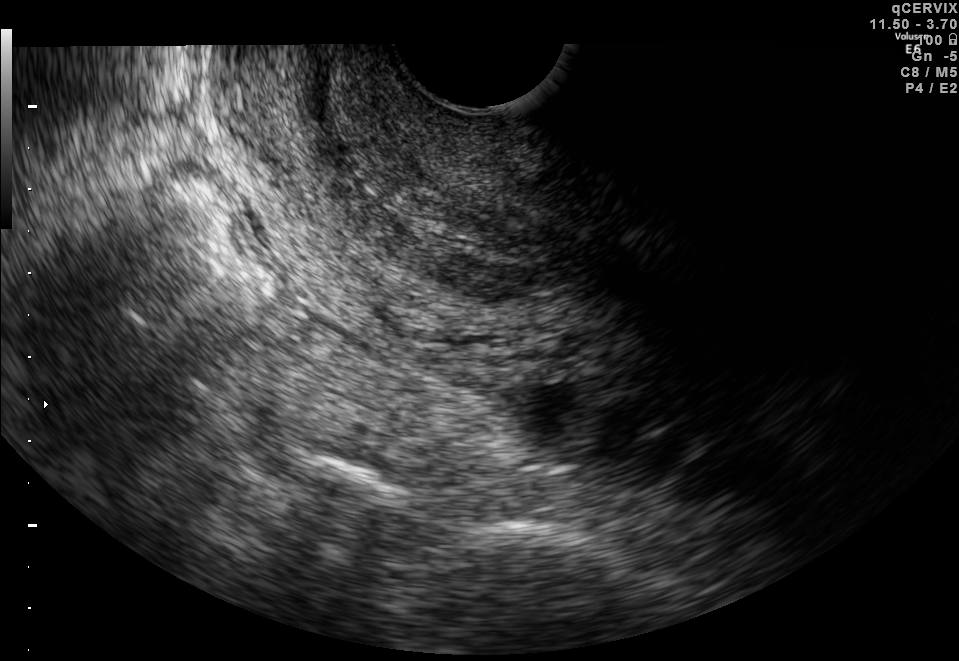
Which standard ultrasound plane is shown: fetal abdomen, fetal brain, fetal femur, fetal thorax, maternal cervix, or other? If it's fetal brain and one of the three standard brain planes (trans-thalamic, trans-cerebellum, trans-ventricular), name which.

Maternal cervix